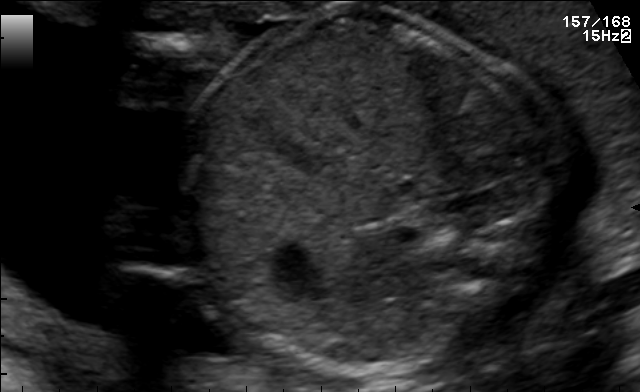
This is a 2D ultrasound frame. Does it show fetal abdomen, fetal brain, fetal femur, fetal thorax, maternal cervix, or other? If it's fetal brain and one of the three standard brain planes (trans-thalamic, trans-cerebellum, trans-ventricular), name which.

Fetal abdomen